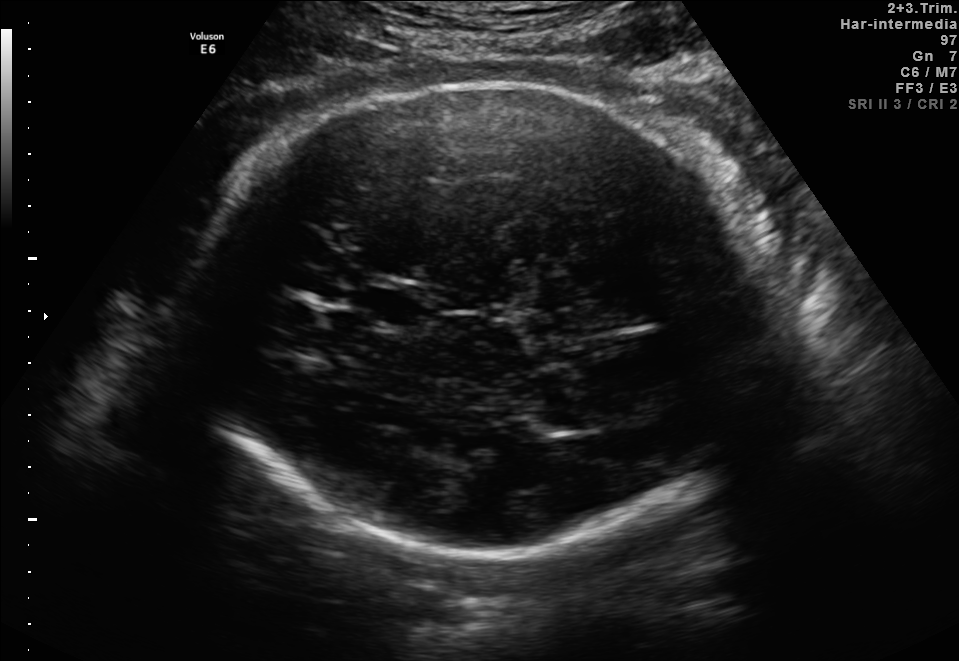
Fetal brain, trans-thalamic plane. Where is the fetal head?

Head bounding box: [186,85,785,562]